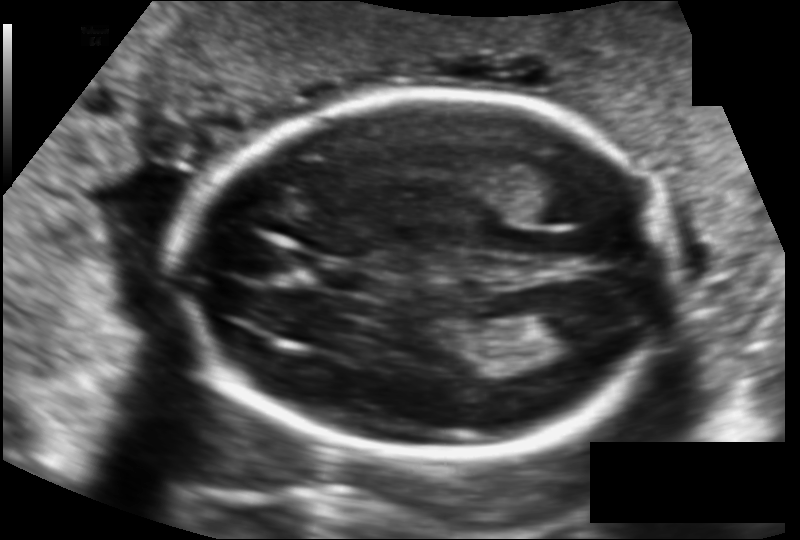
In this fetal head ultrasound, give the bounding box of the lateral ventricle. Image width: 98.9 mm.

[530,302,604,354]